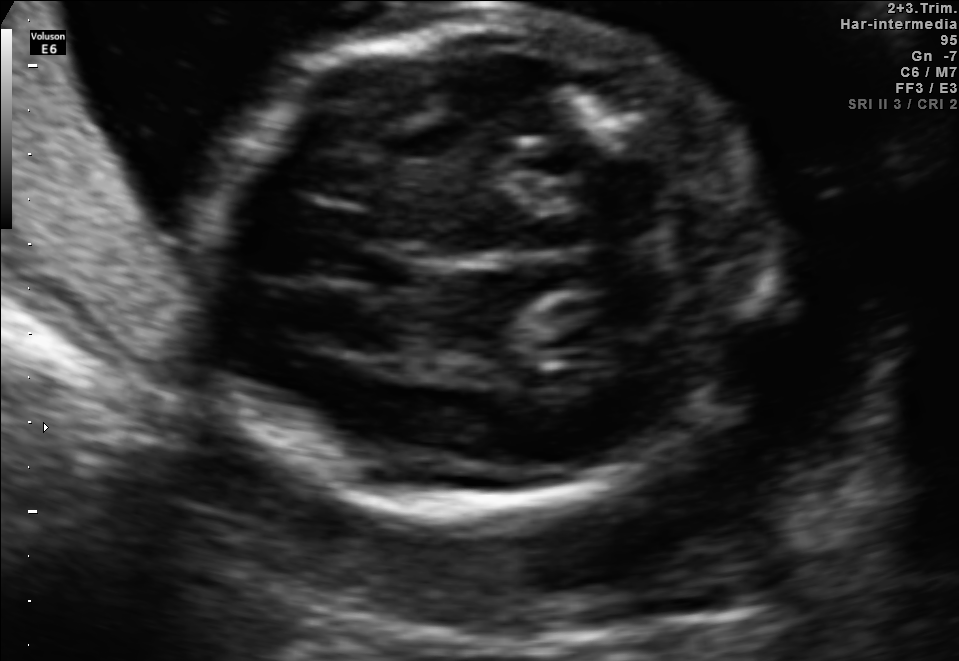
In this fetal brain, trans-cerebellum plane, give bounding boxes for the head outline, cavum septum pellucidum (CSP), and lateral ventricle (LV), where visible.

Head: [198,5,763,508]
CSP: [348,245,426,295]